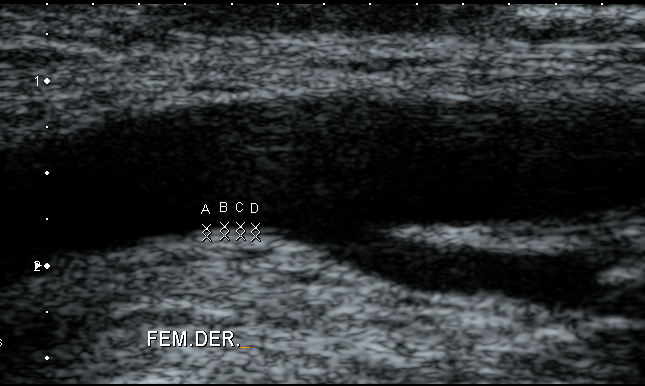
Identify the standard plane in this ultrasound image: fetal abdomen, fetal brain, fetal femur, fetal thorax, maternal cervix, or other. If it's fetal brain and one of the three standard brain planes (trans-thalamic, trans-cerebellum, trans-ventricular), name which.

Other